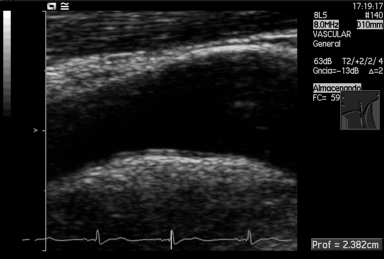
Classify this ultrasound image as one of these — fetal abdomen, fetal brain, fetal femur, fetal thorax, maternal cervix, or other. If it's fetal brain and one of the three standard brain planes (trans-thalamic, trans-cerebellum, trans-ventricular), name which.

Other